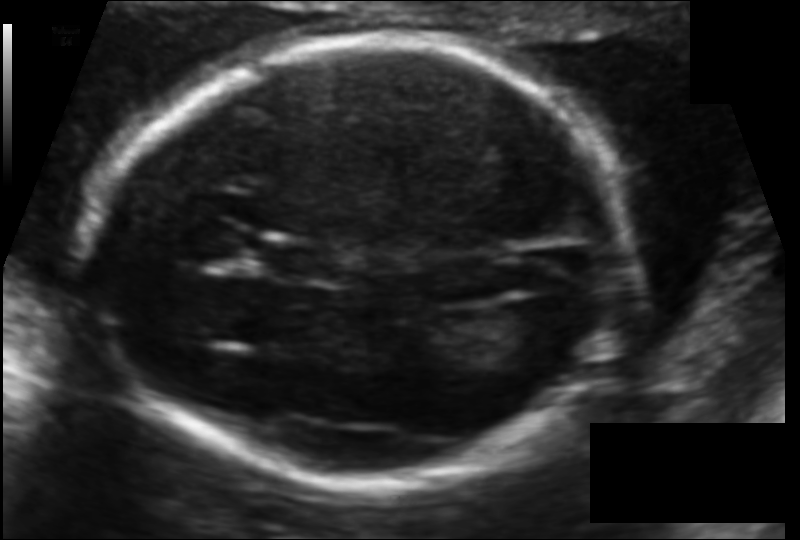
Estimate the fetal head circumference from this 2D ultrasound. Image width: 85.1 mm.

Head circumference: 171.3 mm.